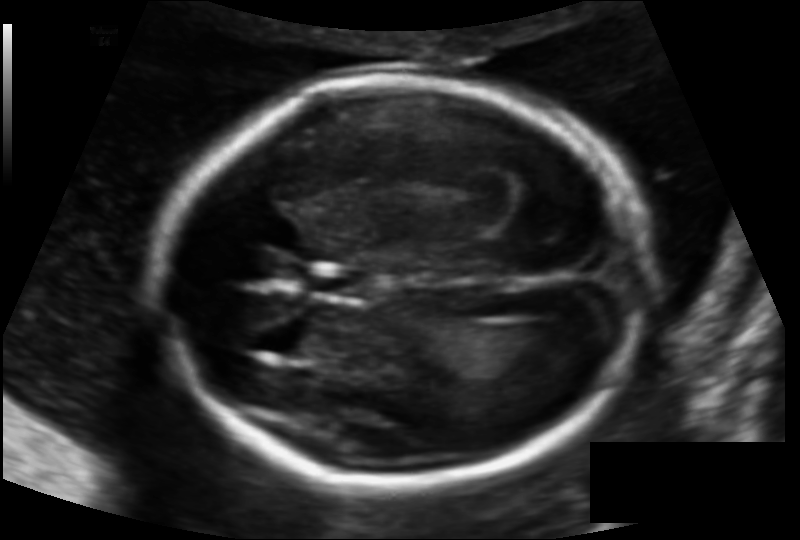
Fetal head ultrasound. Image width: 97.8 mm. Locate the cavum septum pellucidum.

CSP: [306,263,370,302]